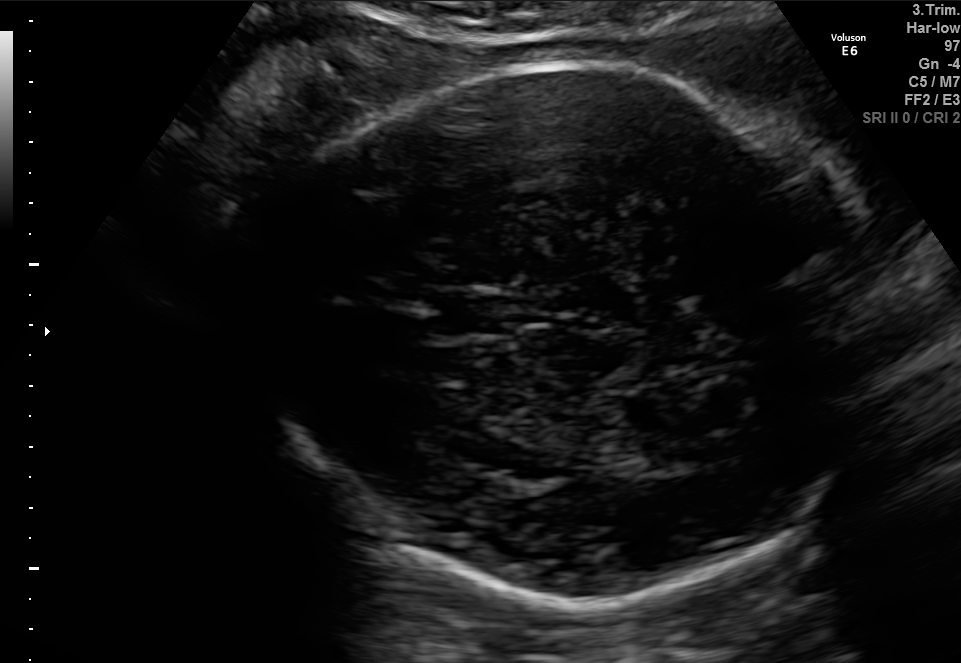
Fetal brain, trans-thalamic plane. Locate the fetal head and, if visible, the cavum septum pellucidum (CSP) and lateral ventricle (LV). Give bounding boxes as [x1,y1,x2,y2].

Head: [244,60,882,605]
CSP: [425,295,512,334]